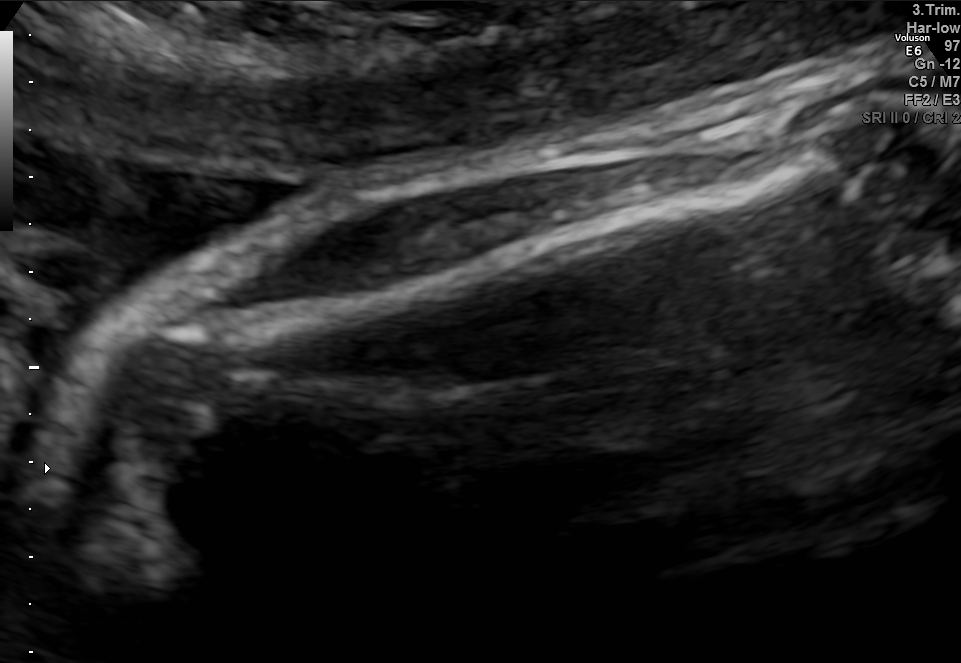
This is a 2D ultrasound frame. Does it show fetal abdomen, fetal brain, fetal femur, fetal thorax, maternal cervix, or other? If it's fetal brain and one of the three standard brain planes (trans-thalamic, trans-cerebellum, trans-ventricular), name which.

Fetal femur